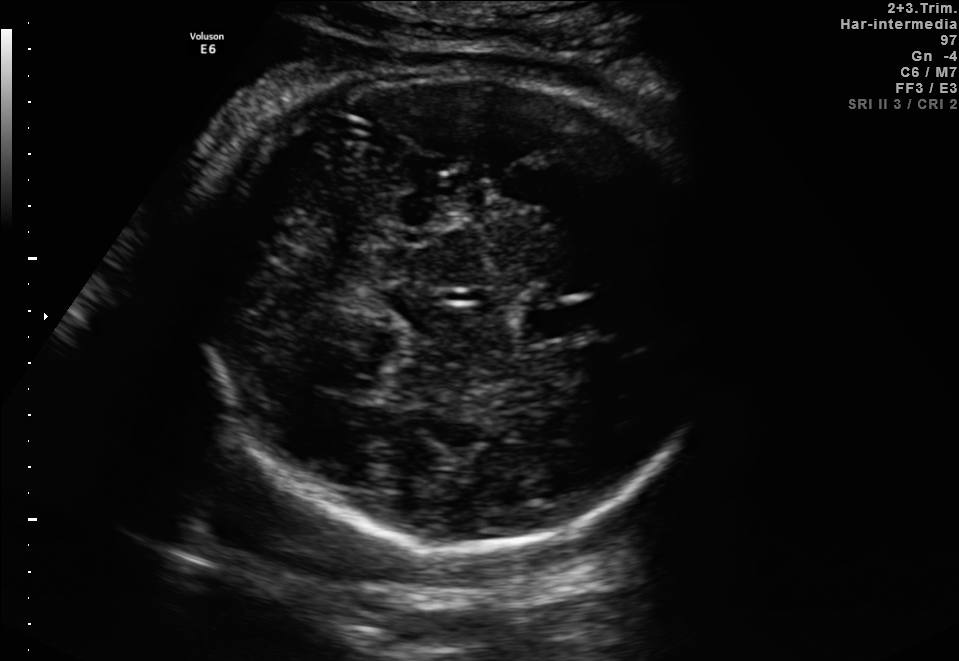
Fetal brain, trans-thalamic plane. Where is the fetal head?

Head bounding box: [192,72,715,545]